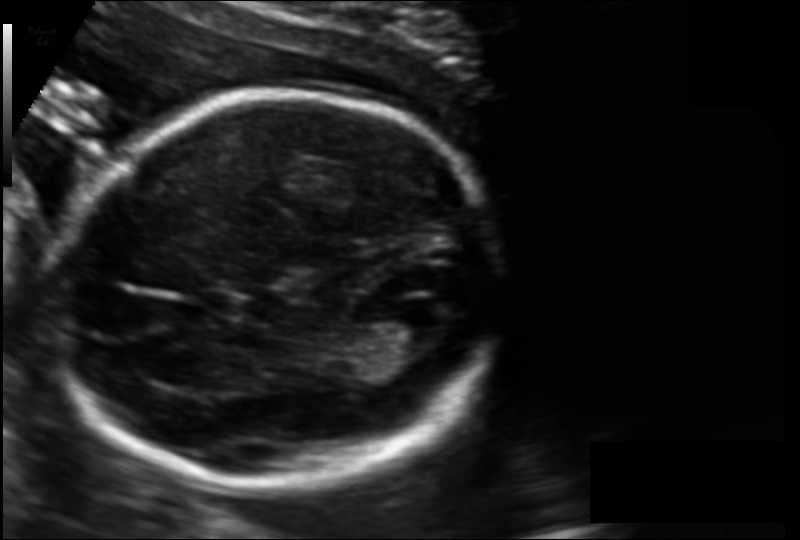
Fetal head ultrasound. Image width: 102.4 mm. Locate the fetal head and, if visible, the cavum septum pellucidum (CSP) and lateral ventricle (LV). Give bounding boxes as [x1,y1,x2,y2].

Head: [60,91,498,488]
Lateral ventricle: [375,290,453,359]